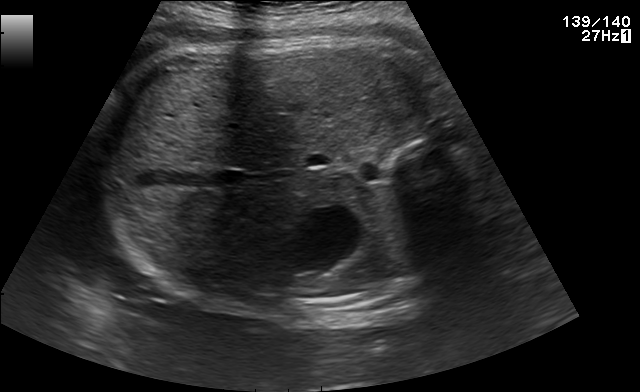
Classify this ultrasound image as one of these — fetal abdomen, fetal brain, fetal femur, fetal thorax, maternal cervix, or other. If it's fetal brain and one of the three standard brain planes (trans-thalamic, trans-cerebellum, trans-ventricular), name which.

Fetal abdomen